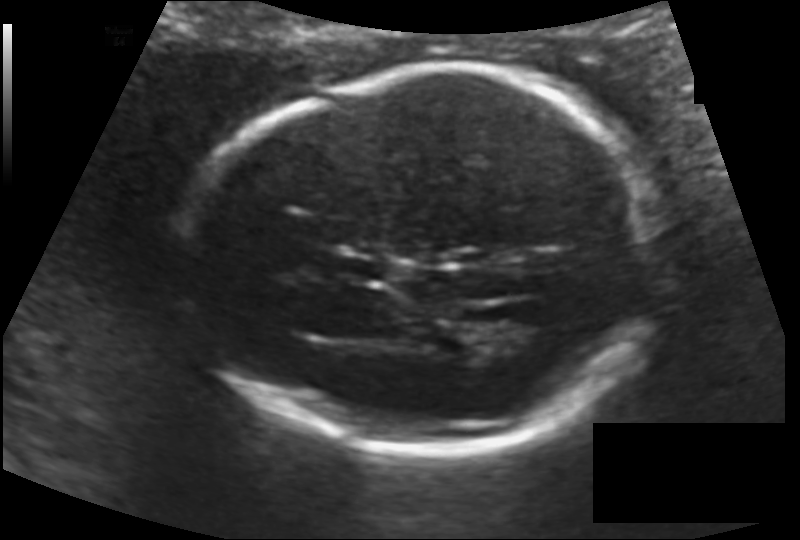
Fetal head ultrasound. Image width: 102.3 mm. Locate the fetal head and, if visible, the cavum septum pellucidum (CSP) and lateral ventricle (LV). Give bounding boxes as [x1,y1,x2,y2].

Head: [189,67,661,453]
CSP: [331,251,391,286]
Lateral ventricle: [483,308,552,359]